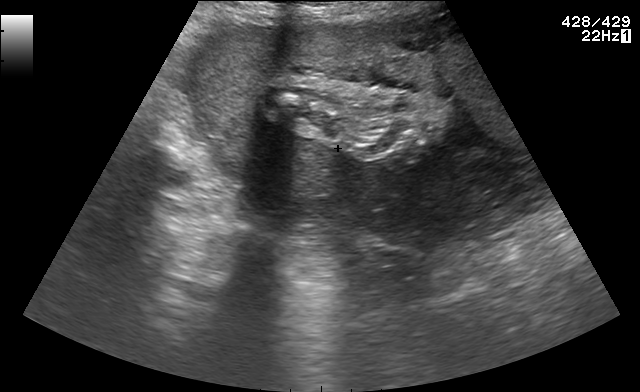
Which standard ultrasound plane is shown: fetal abdomen, fetal brain, fetal femur, fetal thorax, maternal cervix, or other? If it's fetal brain and one of the three standard brain planes (trans-thalamic, trans-cerebellum, trans-ventricular), name which.

Other